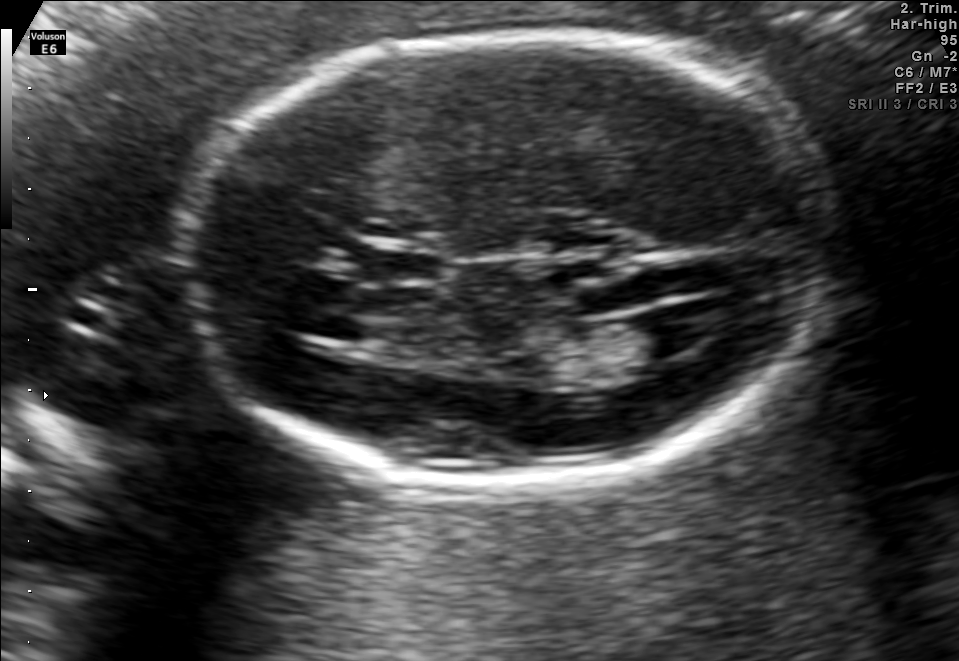
Fetal brain, trans-ventricular plane. Where is the cavum septum pellucidum?

CSP bounding box: [387,251,438,281]